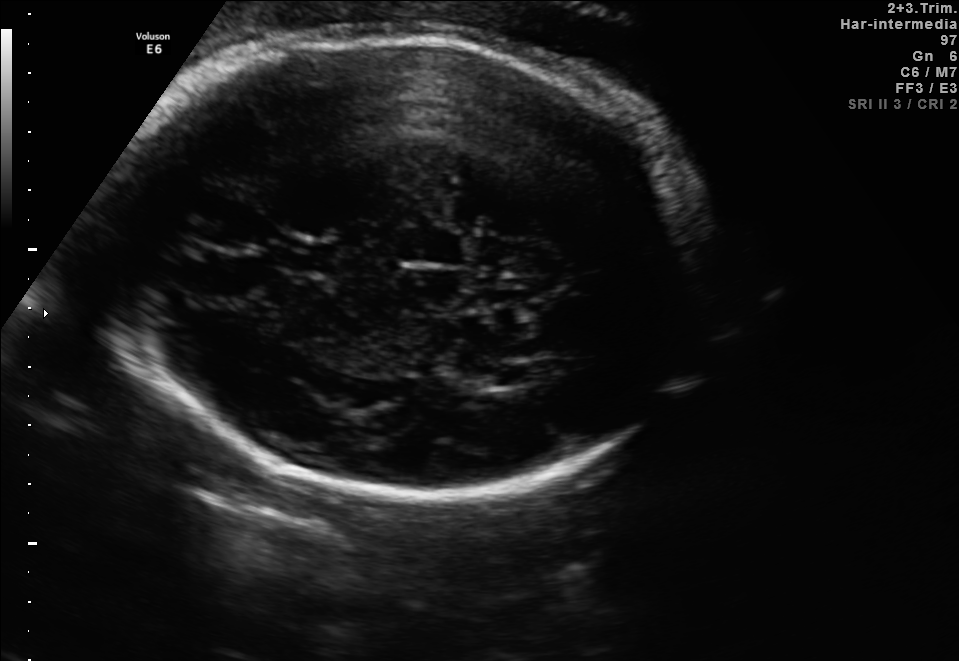
Fetal brain, trans-ventricular plane. Where is the fetal head?

Head bounding box: [101,26,730,507]